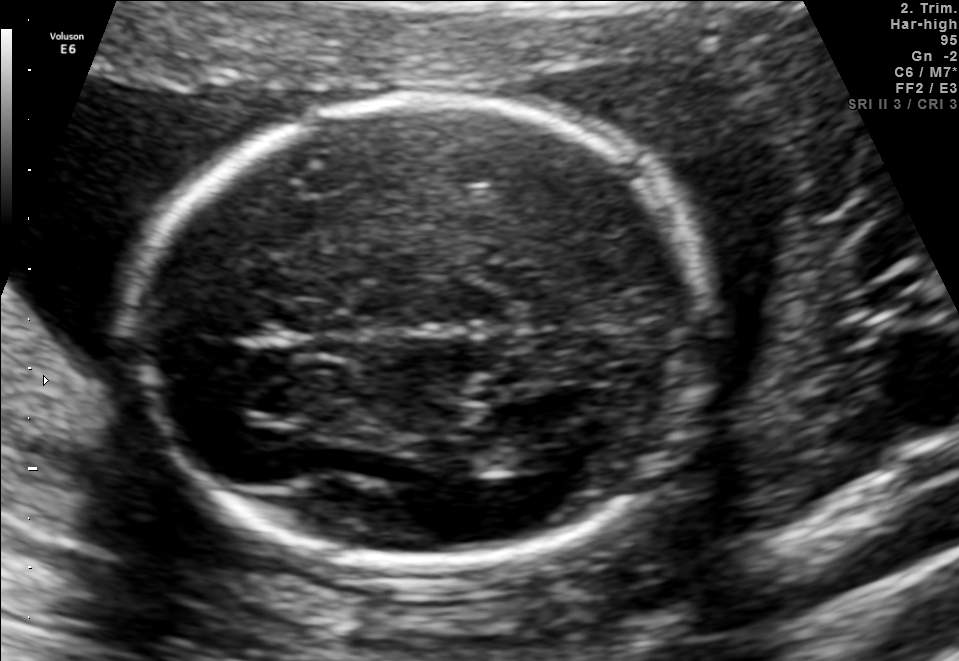
In this fetal brain, trans-thalamic plane, give the bounding box of the fetal head.

[137,98,698,559]